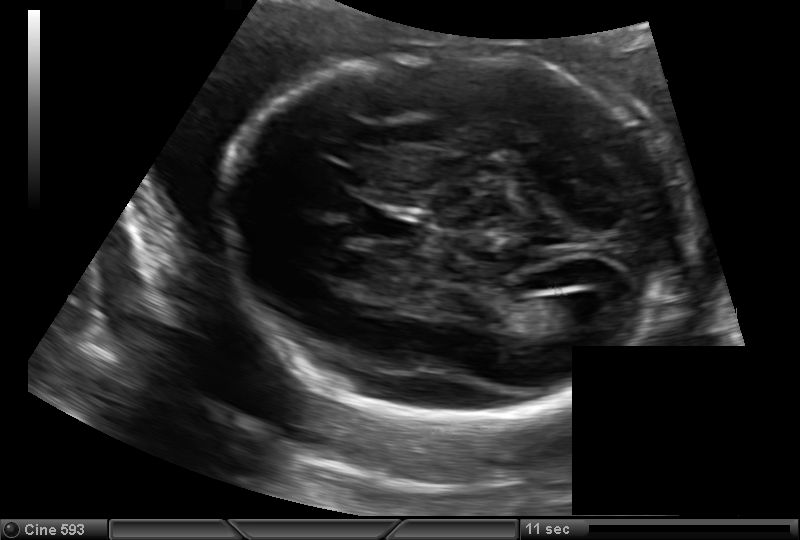
Fetal head ultrasound. Image width: 115.2 mm. Locate the lateral ventricle.

Lateral ventricle: [535,292,598,332]